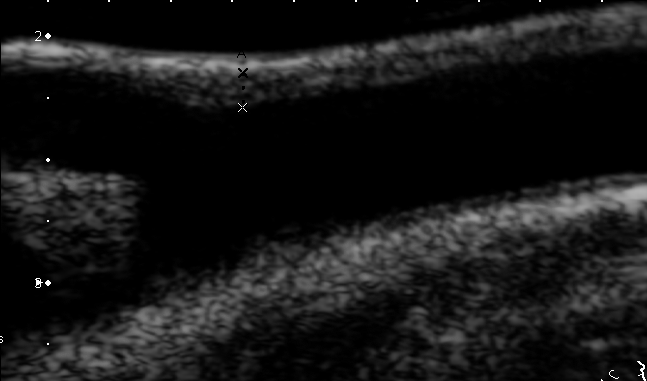
Classify this ultrasound image as one of these — fetal abdomen, fetal brain, fetal femur, fetal thorax, maternal cervix, or other. If it's fetal brain and one of the three standard brain planes (trans-thalamic, trans-cerebellum, trans-ventricular), name which.

Other